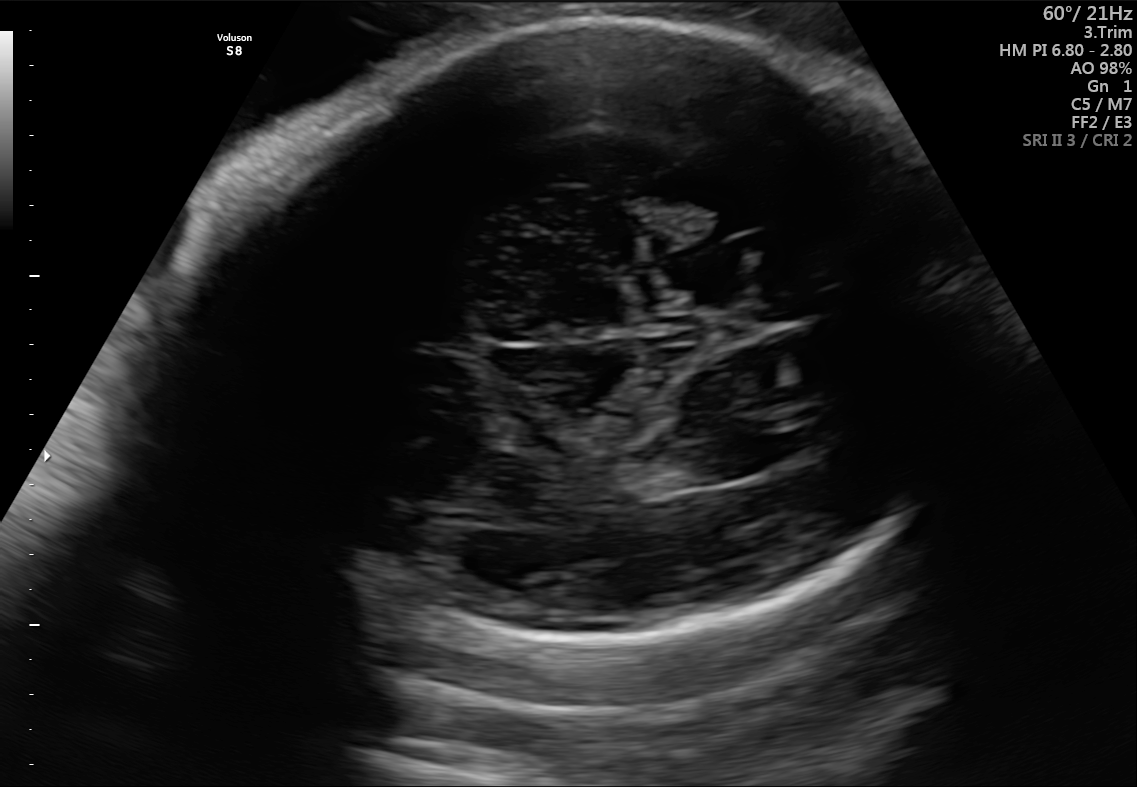
In this fetal brain, trans-thalamic plane, give the bounding box of the fetal head.

[204,14,971,635]